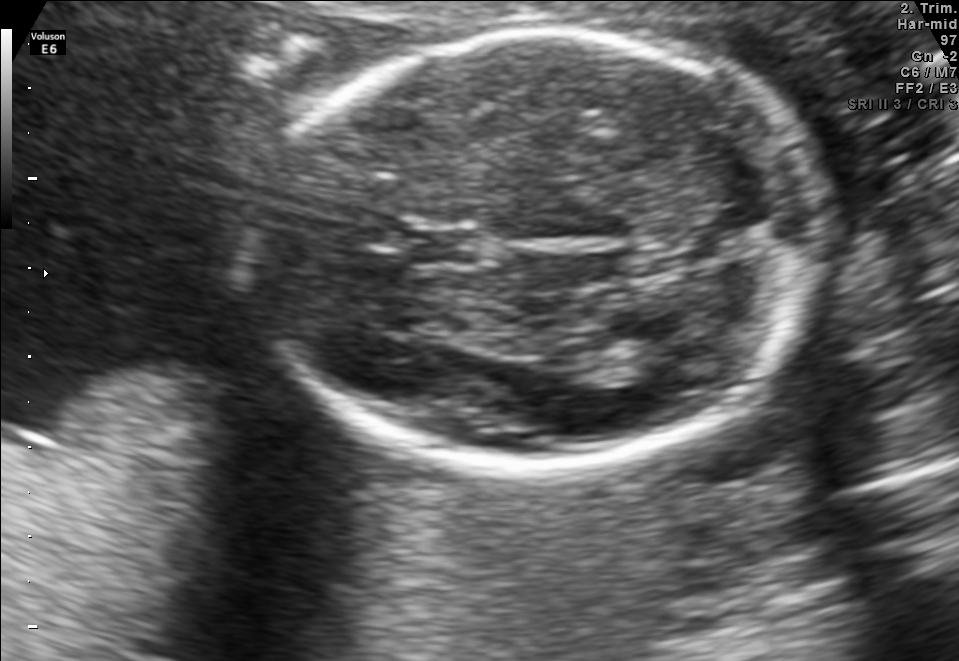
In this fetal brain, trans-thalamic plane, give the bounding box of the cavum septum pellucidum.

[414,230,475,262]